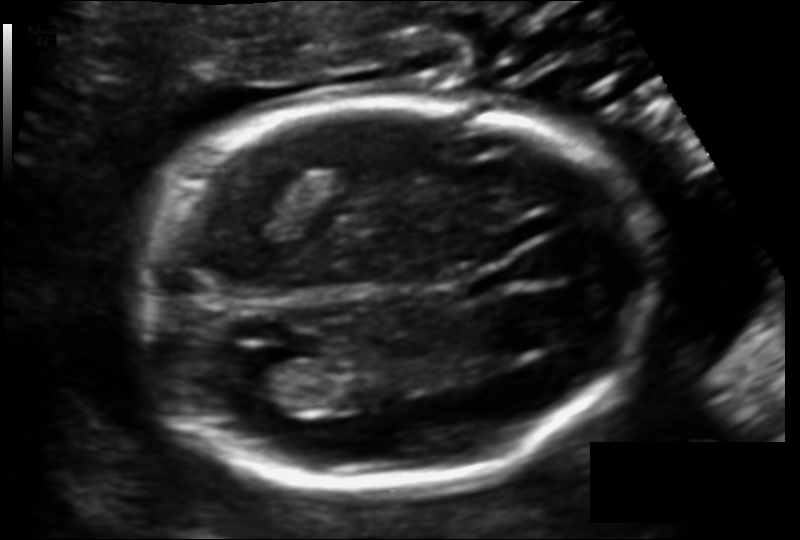
Fetal head ultrasound. Image width: 97.3 mm. Locate the fetal head.

Head: [138,100,649,491]